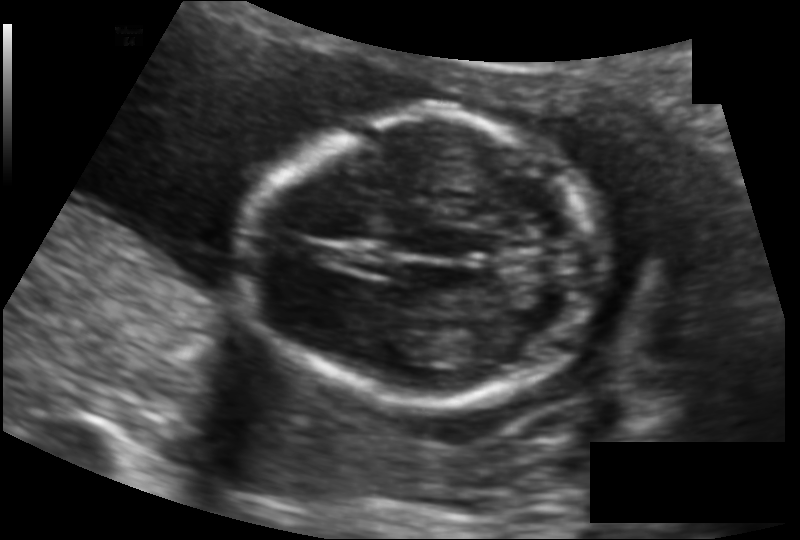
Estimate the fetal head circumference from this 2D ultrasound.

Head circumference: 129.3 mm (image width 97.8 mm).